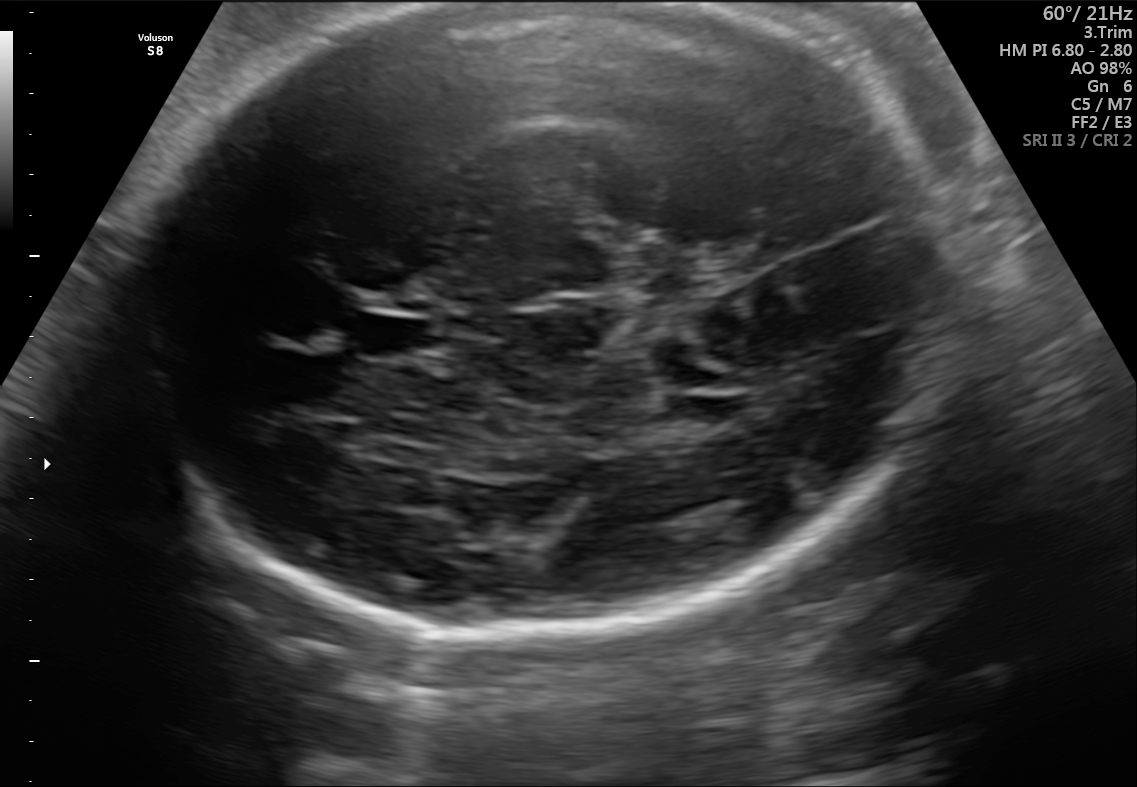
In this fetal brain, trans-thalamic plane, give bounding boxes for the head outline, cavum septum pellucidum (CSP), and lateral ventricle (LV), where visible.

Head: [128,4,950,645]
CSP: [357,314,432,360]